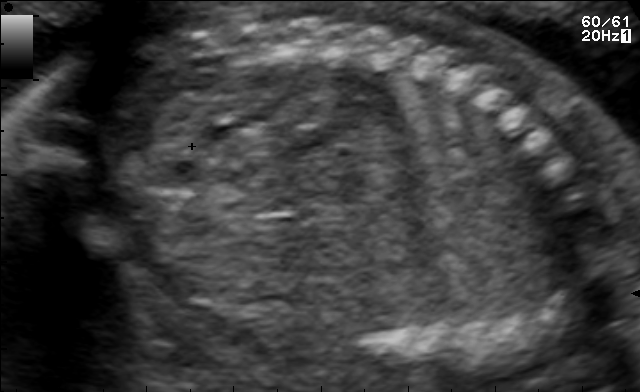
Identify the standard plane in this ultrasound image: fetal abdomen, fetal brain, fetal femur, fetal thorax, maternal cervix, or other. If it's fetal brain and one of the three standard brain planes (trans-thalamic, trans-cerebellum, trans-ventricular), name which.

Other